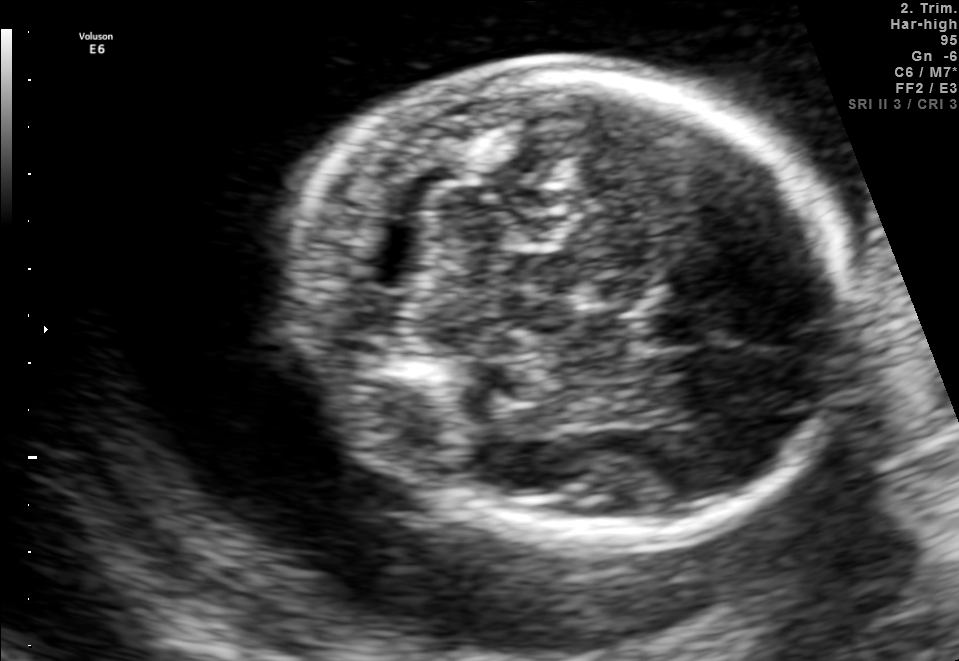
Fetal brain, trans-cerebellum plane. Locate the cavum septum pellucidum.

CSP: [642,305,727,355]